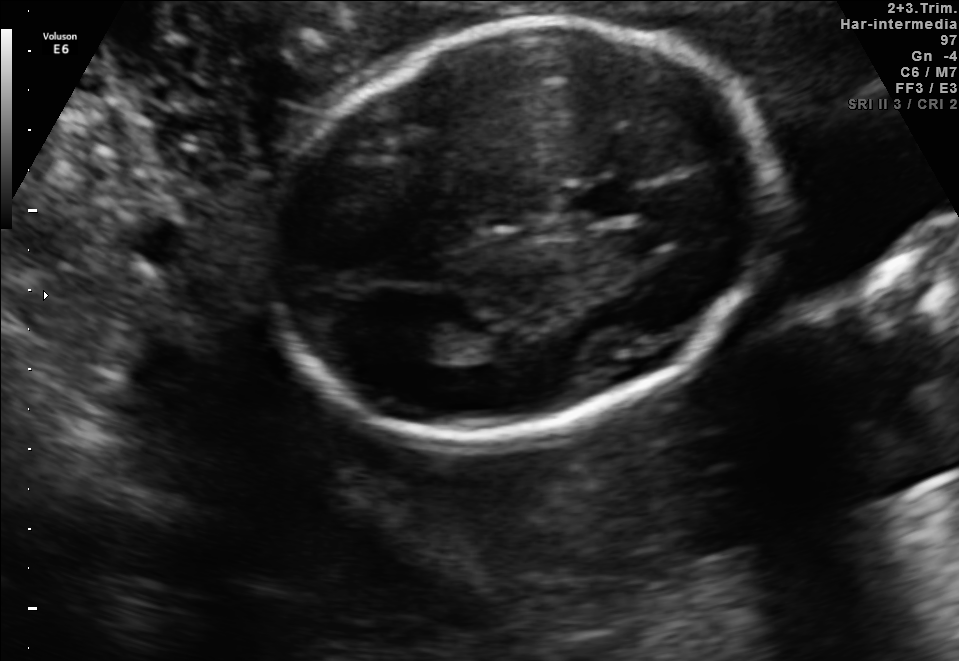
Fetal brain, trans-thalamic plane. Locate the lateral ventricle.

Lateral ventricle: [393,323,458,361]